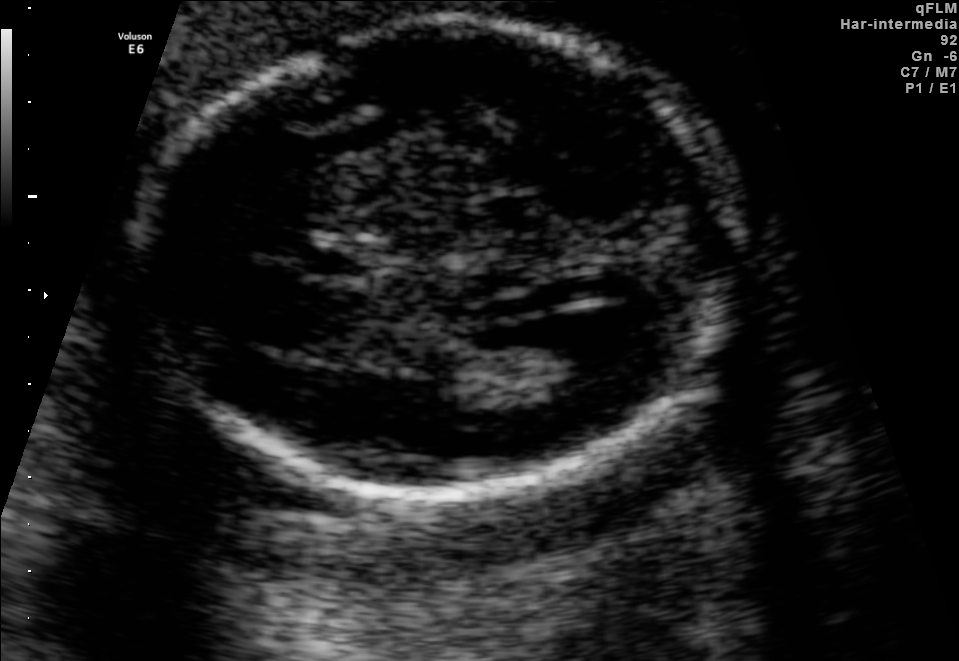
Fetal brain, trans-ventricular plane. Where is the cavum septum pellucidum?

CSP bounding box: [299,241,374,284]